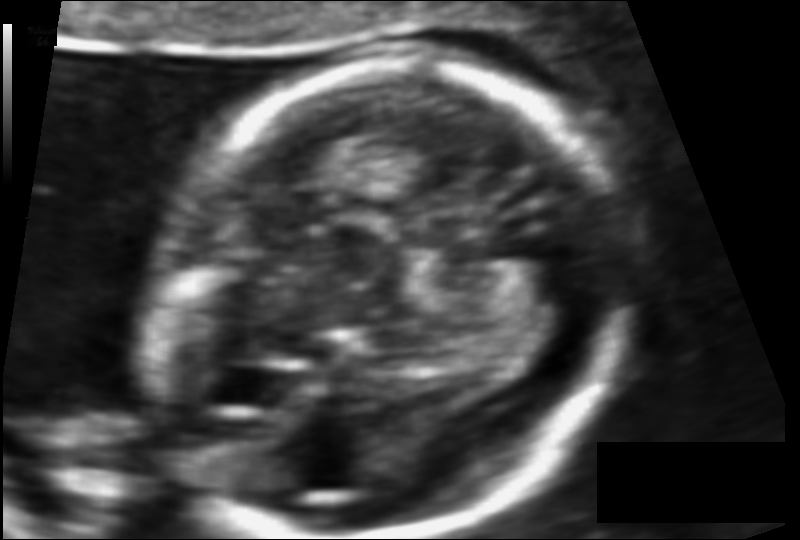
From this fetal ultrasound, estimate the head circumference (image width 66.0 mm).

Head circumference: 130.5 mm.